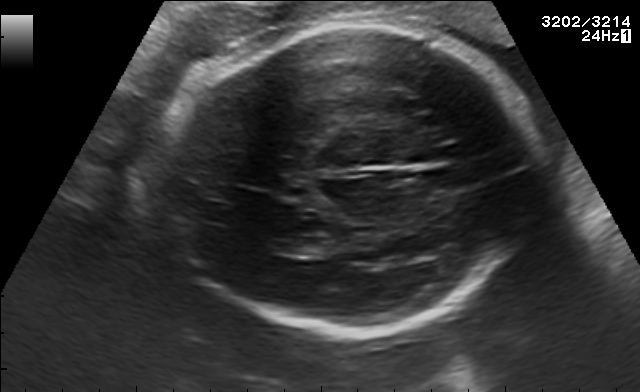
Fetal brain, trans-thalamic plane. Locate the fetal head and, if visible, the cavum septum pellucidum (CSP) and lateral ventricle (LV). Give bounding boxes as [x1,y1,x2,y2].

Head: [162,21,540,337]
Lateral ventricle: [271,237,332,255]